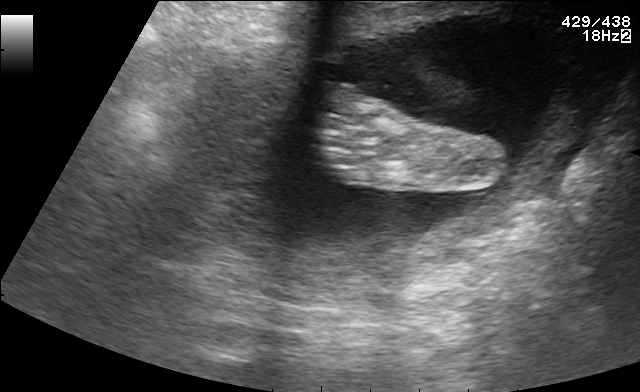
Which standard ultrasound plane is shown: fetal abdomen, fetal brain, fetal femur, fetal thorax, maternal cervix, or other? If it's fetal brain and one of the three standard brain planes (trans-thalamic, trans-cerebellum, trans-ventricular), name which.

Other